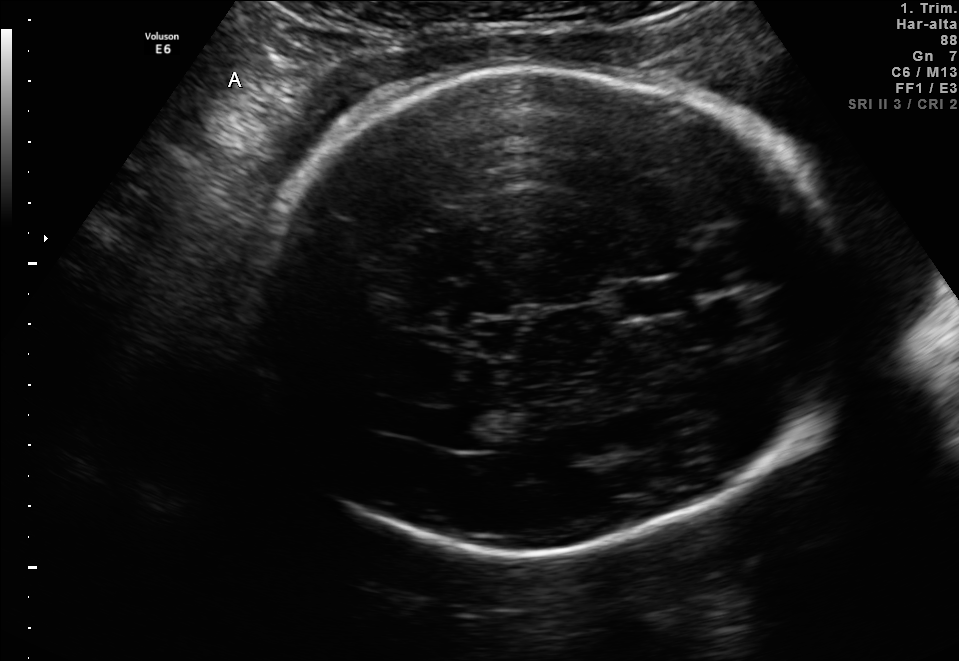
Fetal brain, trans-thalamic plane. Locate the cavum septum pellucidum.

CSP: [618,278,682,320]